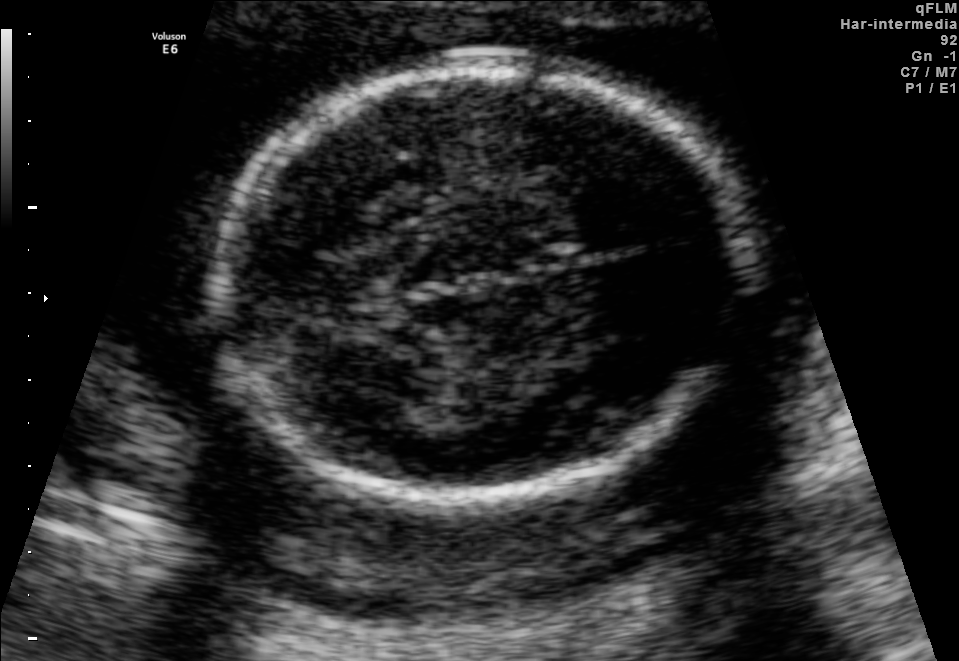
In this fetal brain, trans-thalamic plane, give bounding boxes for the head outline, cavum septum pellucidum (CSP), and lateral ventricle (LV), where visible.

Head: [216,71,751,494]